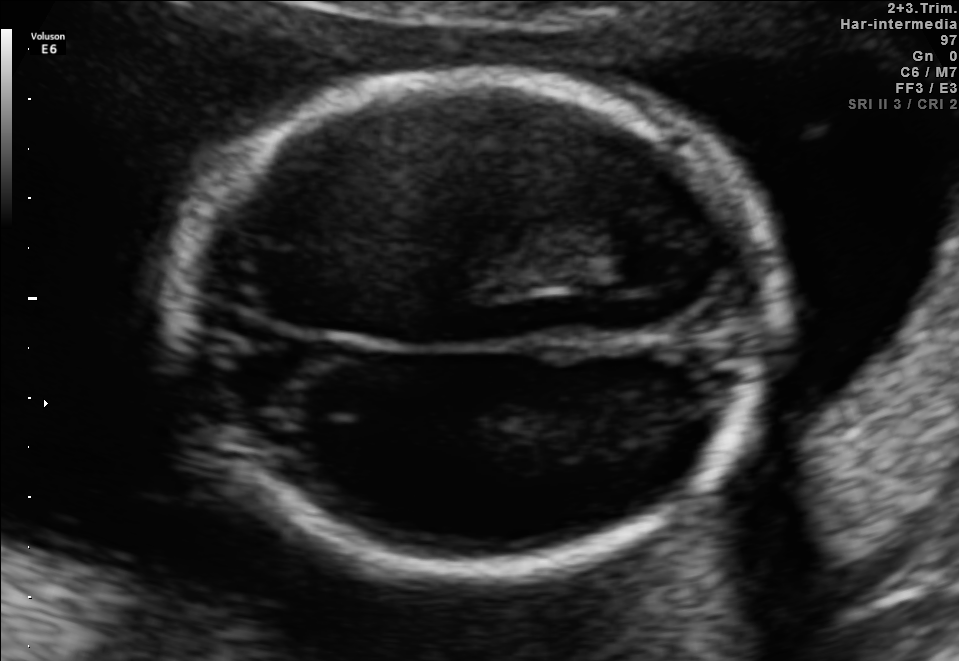
In this fetal brain, trans-thalamic plane, give the bounding box of the fetal head.

[175,79,780,574]